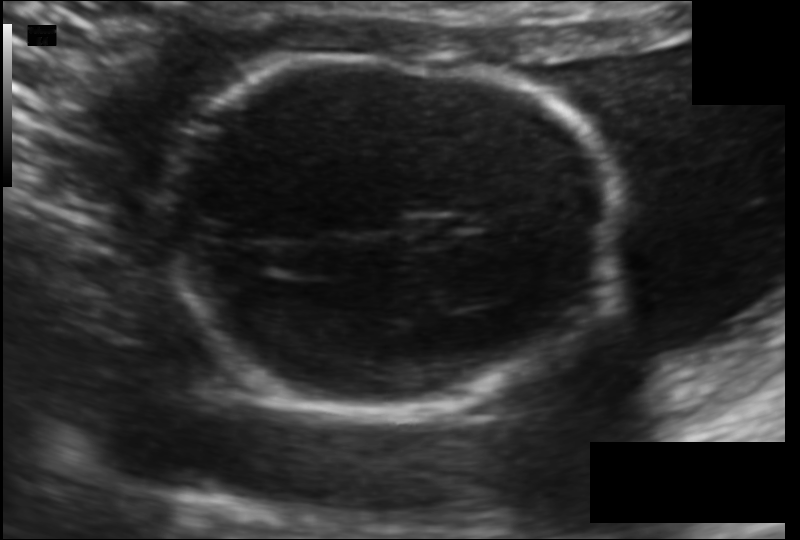
Fetal head ultrasound. Image width: 91.8 mm. Give [x1,y1,x2,y2] bounding boxes for each visible structure among: fetal head, CSP, LV.

Head: [165,57,620,416]